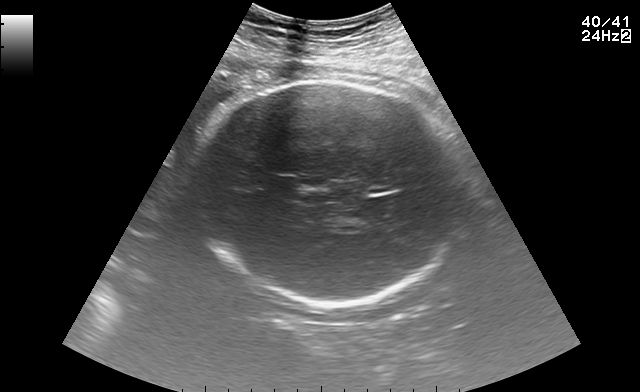
In this fetal brain, trans-thalamic plane, give the bounding box of the fetal head.

[194,81,460,309]